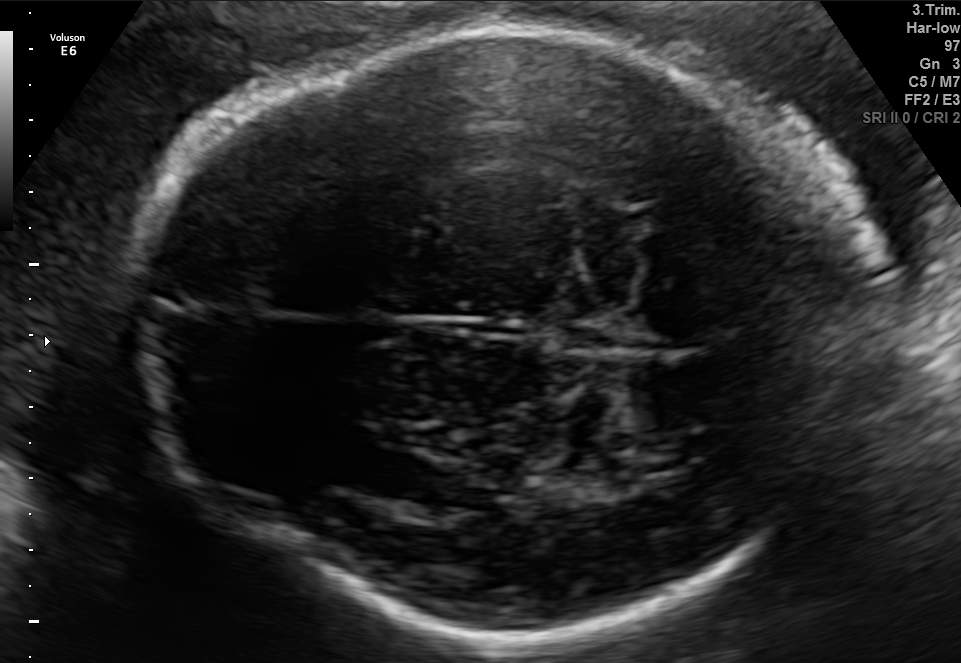
Fetal brain, trans-ventricular plane. Locate the fetal head and, if visible, the cavum septum pellucidum (CSP) and lateral ventricle (LV). Give bounding boxes as [x1,y1,x2,y2].

Head: [136,32,883,641]